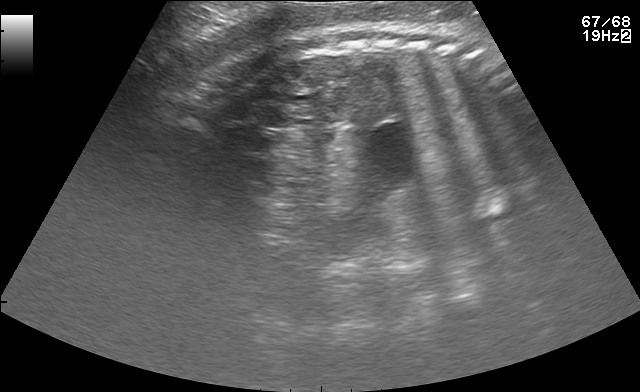
Which standard ultrasound plane is shown: fetal abdomen, fetal brain, fetal femur, fetal thorax, maternal cervix, or other? If it's fetal brain and one of the three standard brain planes (trans-thalamic, trans-cerebellum, trans-ventricular), name which.

Other